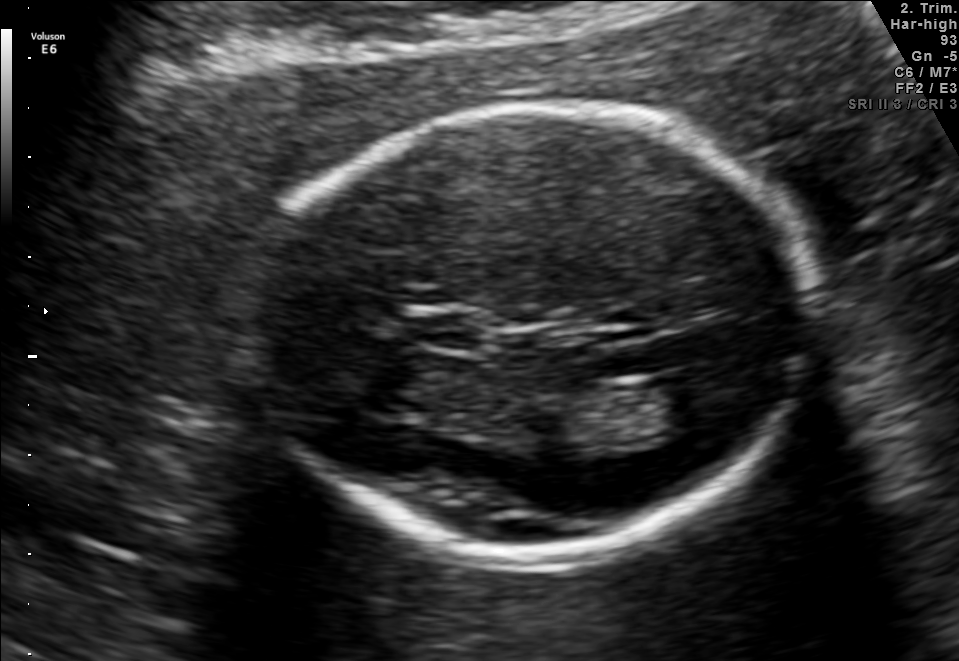
In this fetal brain, trans-thalamic plane, give the bounding box of the cavum septum pellucidum.

[415,313,482,349]